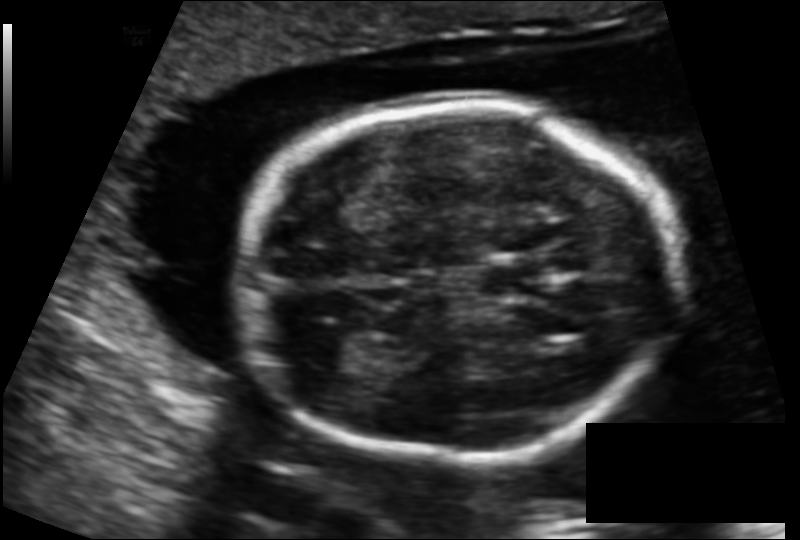
Fetal head ultrasound. Image width: 104.4 mm. Locate the lateral ventricle.

Lateral ventricle: [301,325,381,374]